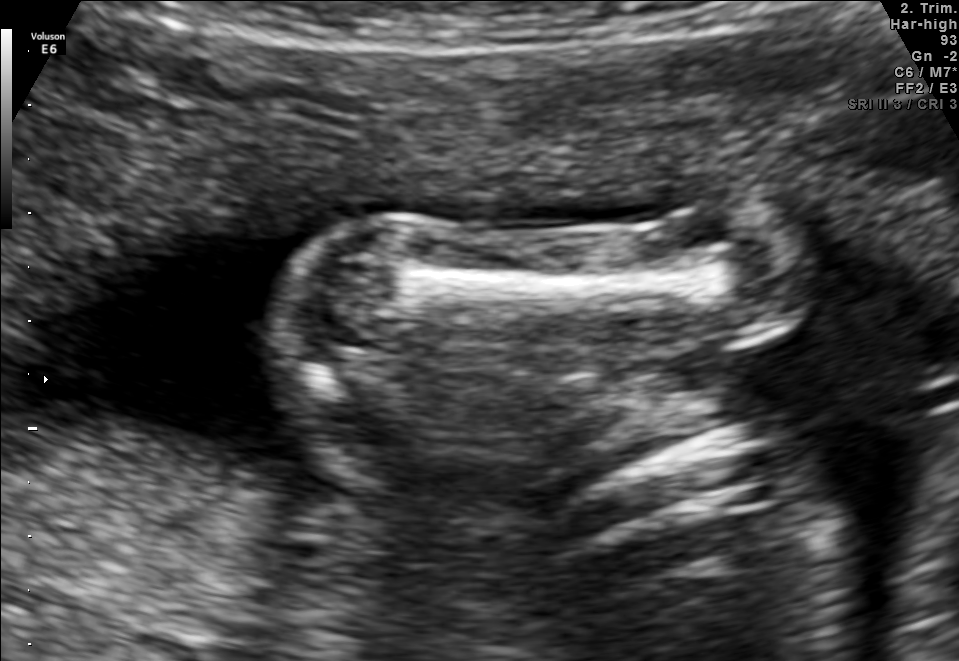
Classify this ultrasound image as one of these — fetal abdomen, fetal brain, fetal femur, fetal thorax, maternal cervix, or other. If it's fetal brain and one of the three standard brain planes (trans-thalamic, trans-cerebellum, trans-ventricular), name which.

Other